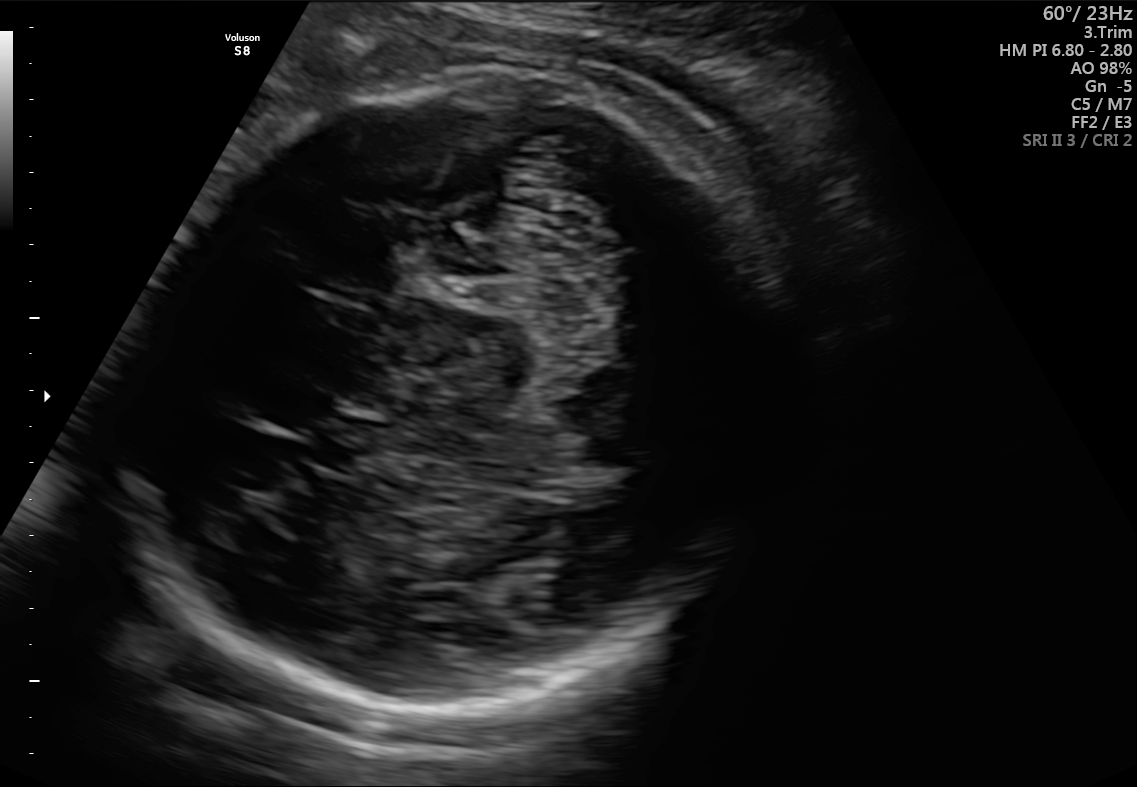
Fetal brain, trans-cerebellum plane. Locate the fetal head and, if visible, the cavum septum pellucidum (CSP) and lateral ventricle (LV). Give bounding boxes as [x1,y1,x2,y2].

Head: [138,73,758,707]